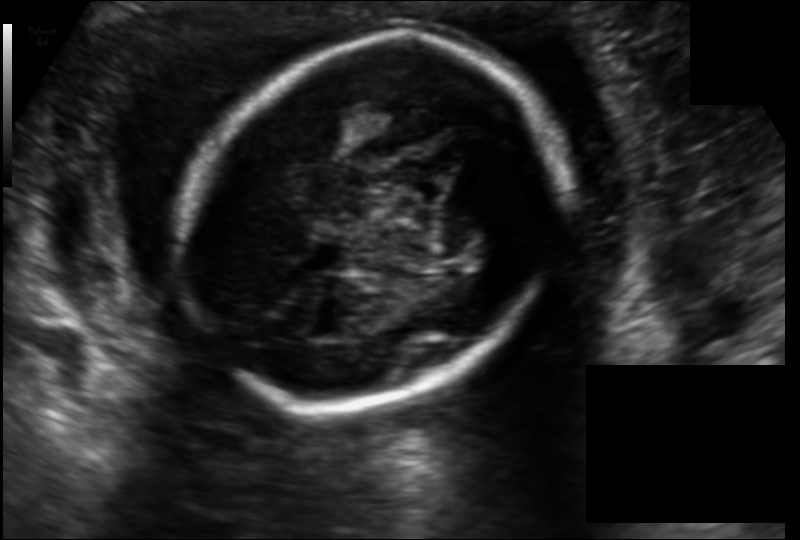
What is the fetal head circumference? Image width is 112.8 mm.

171.0 mm